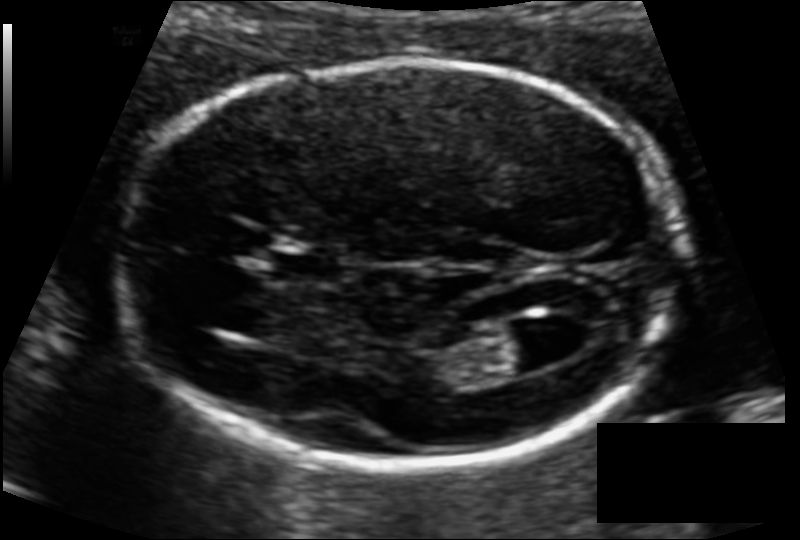
What is the fetal head circumference? Image width is 83.4 mm.

163.4 mm